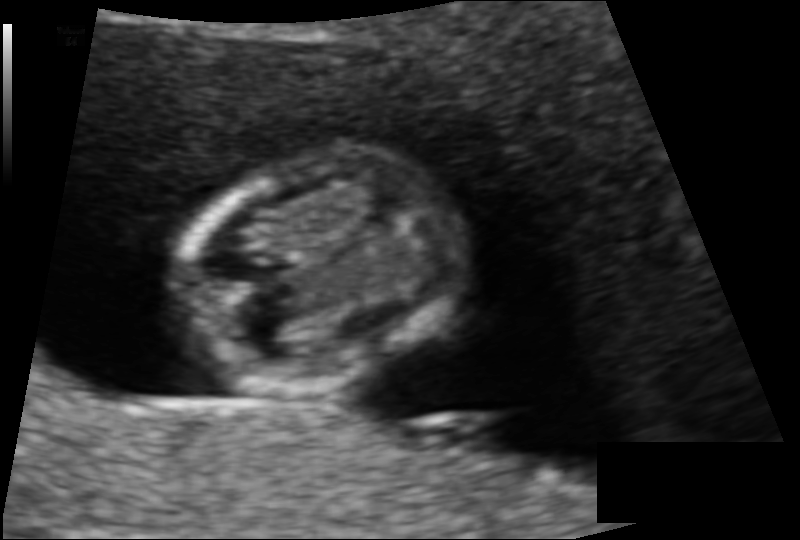
Fetal head ultrasound. Image width: 68.5 mm. Locate the fetal head and, if visible, the cavum septum pellucidum (CSP) and lateral ventricle (LV). Give bounding boxes as [x1,y1,x2,y2].

Head: [172,151,468,399]